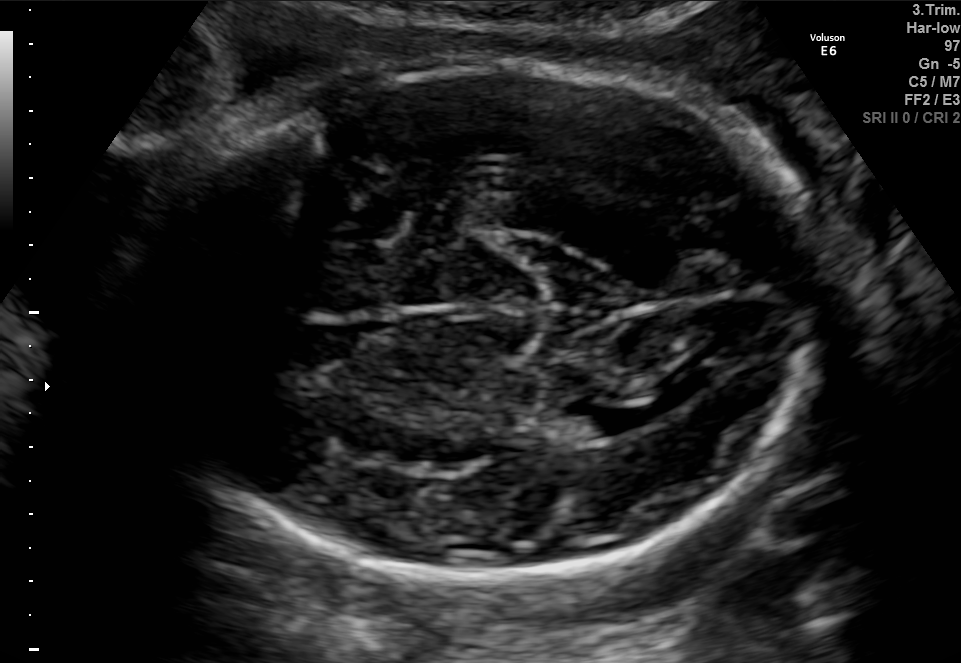
Fetal brain, trans-thalamic plane. Locate the lateral ventricle.

Lateral ventricle: [571,398,648,444]